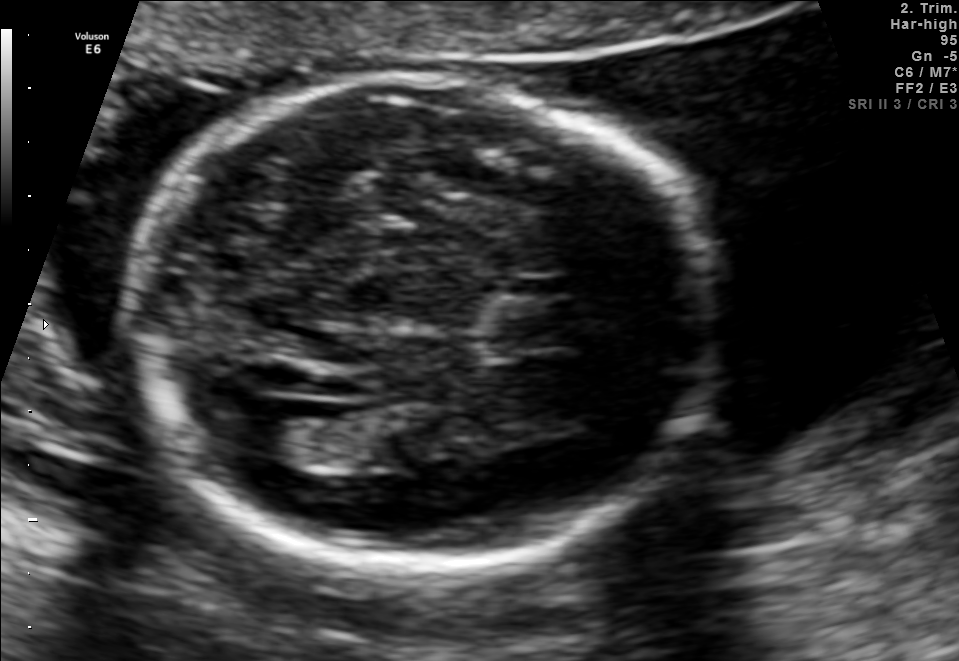
In this fetal brain, trans-ventricular plane, give the bounding box of the lateral ventricle.

[216,388,327,463]